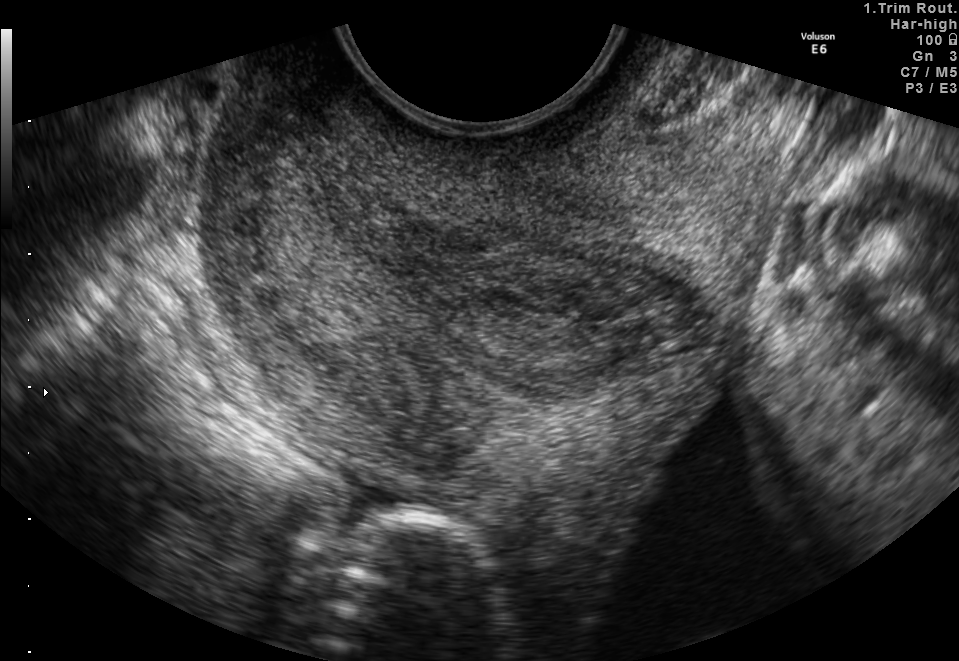
This is a 2D ultrasound frame. Does it show fetal abdomen, fetal brain, fetal femur, fetal thorax, maternal cervix, or other? If it's fetal brain and one of the three standard brain planes (trans-thalamic, trans-cerebellum, trans-ventricular), name which.

Maternal cervix